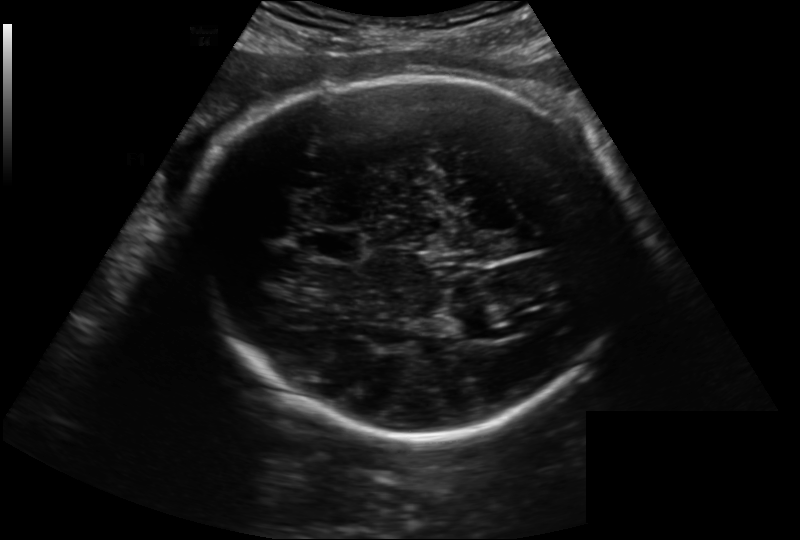
Fetal head ultrasound. Image width: 177.3 mm. Locate the fetal head and, if visible, the cavum septum pellucidum (CSP) and lateral ventricle (LV). Give bounding boxes as [x1,y1,x2,y2].

Head: [182,76,633,433]
CSP: [304,229,362,263]
Lateral ventricle: [488,313,537,344]